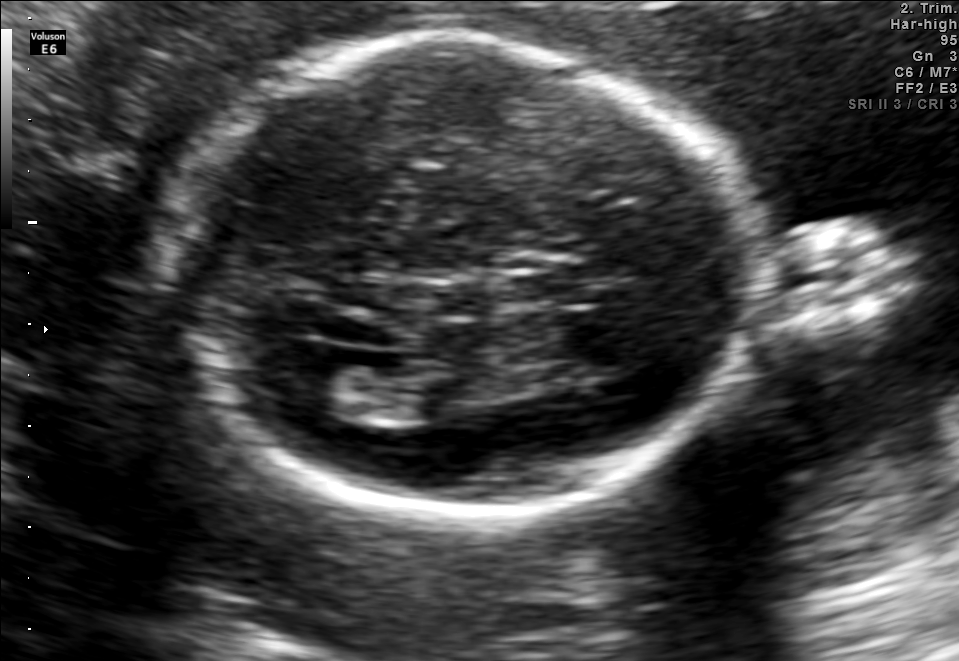
Fetal brain, trans-ventricular plane. Where is the cavum septum pellucidum?

CSP bounding box: [509,261,590,305]